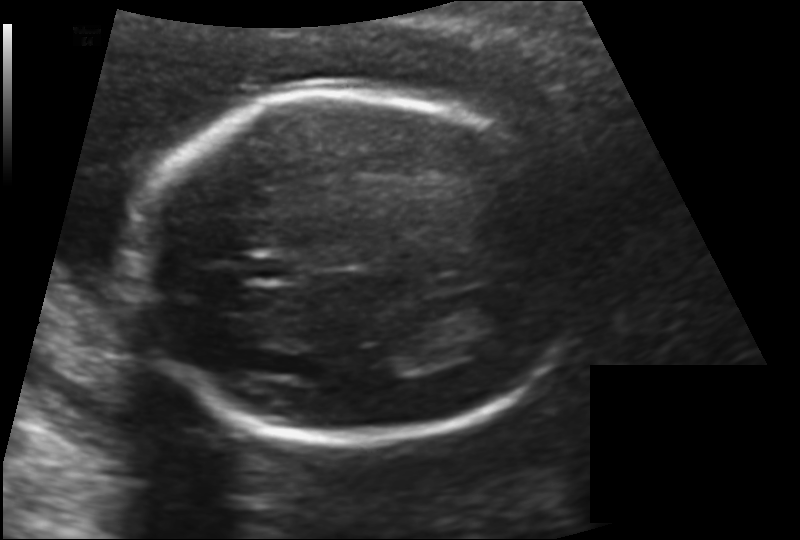
In this fetal head ultrasound, give bounding boxes for the head outline, cavum septum pellucidum (CSP), and lateral ventricle (LV), where visible. Image width: 113.8 mm.

Head: [133,92,588,440]
CSP: [244,254,294,282]